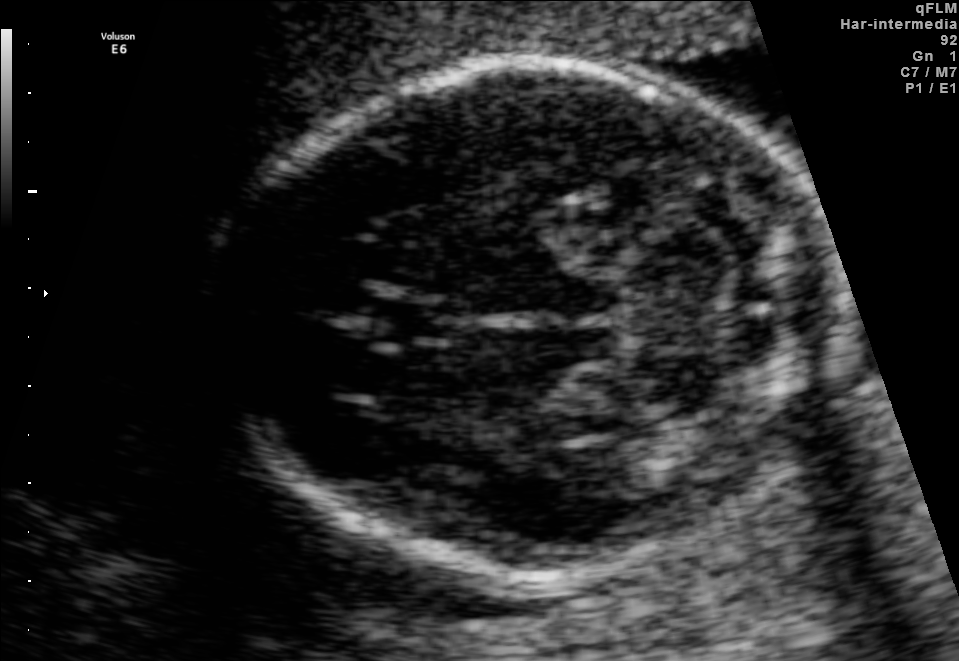
Fetal brain, trans-cerebellum plane. Locate the cavum septum pellucidum.

CSP: [371,297,452,345]